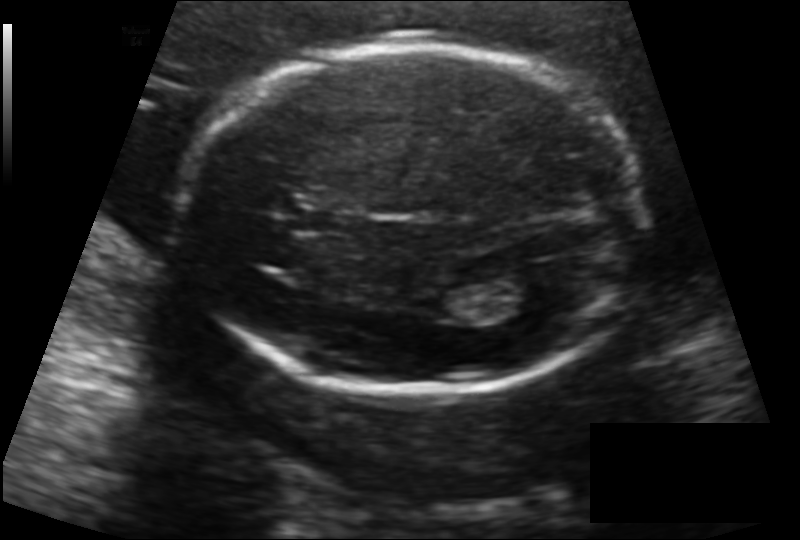
In this fetal head ultrasound, give the bounding box of the fetal head. Image width: 113.3 mm.

[180,47,647,394]